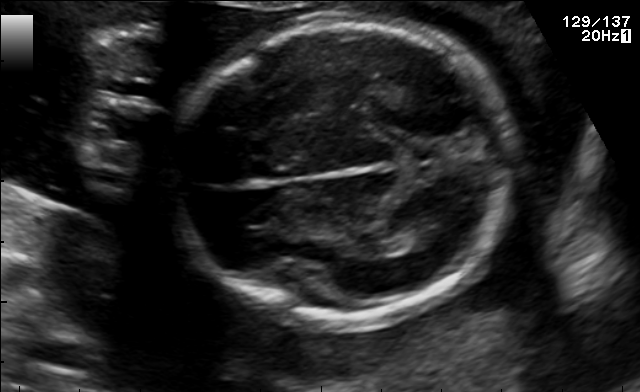
Fetal brain, trans-thalamic plane. Where is the fetal head?

Head bounding box: [171,25,515,323]